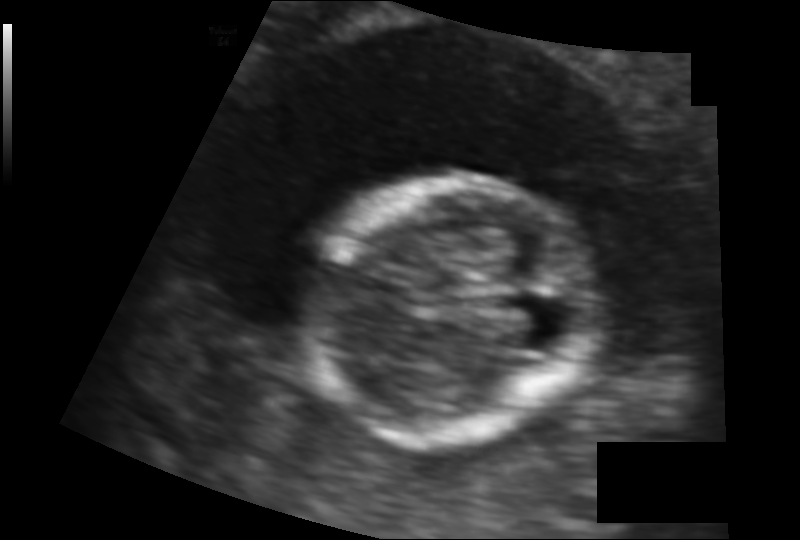
Measure the fetal head circumference shown in this ultrasound image. Image width: 82.1 mm.

Head circumference: 94.3 mm.